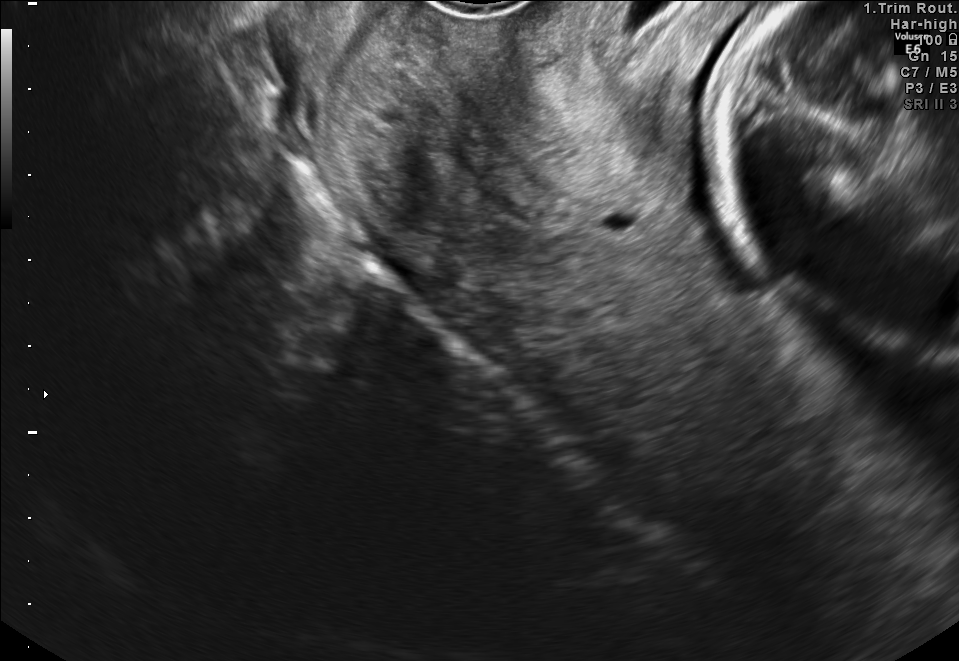
Classify this ultrasound image as one of these — fetal abdomen, fetal brain, fetal femur, fetal thorax, maternal cervix, or other. If it's fetal brain and one of the three standard brain planes (trans-thalamic, trans-cerebellum, trans-ventricular), name which.

Maternal cervix